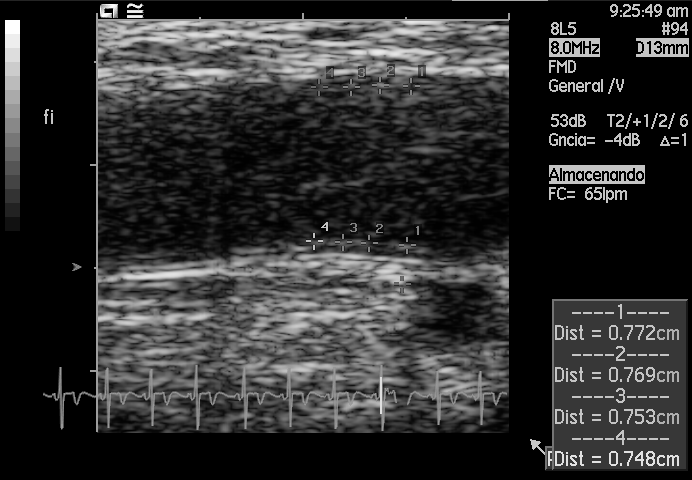
Classify this ultrasound image as one of these — fetal abdomen, fetal brain, fetal femur, fetal thorax, maternal cervix, or other. If it's fetal brain and one of the three standard brain planes (trans-thalamic, trans-cerebellum, trans-ventricular), name which.

Other